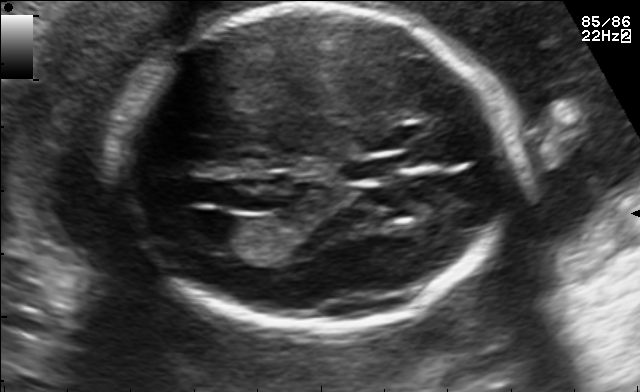
In this fetal brain, trans-ventricular plane, give the bounding box of the fetal head.

[118,2,518,337]